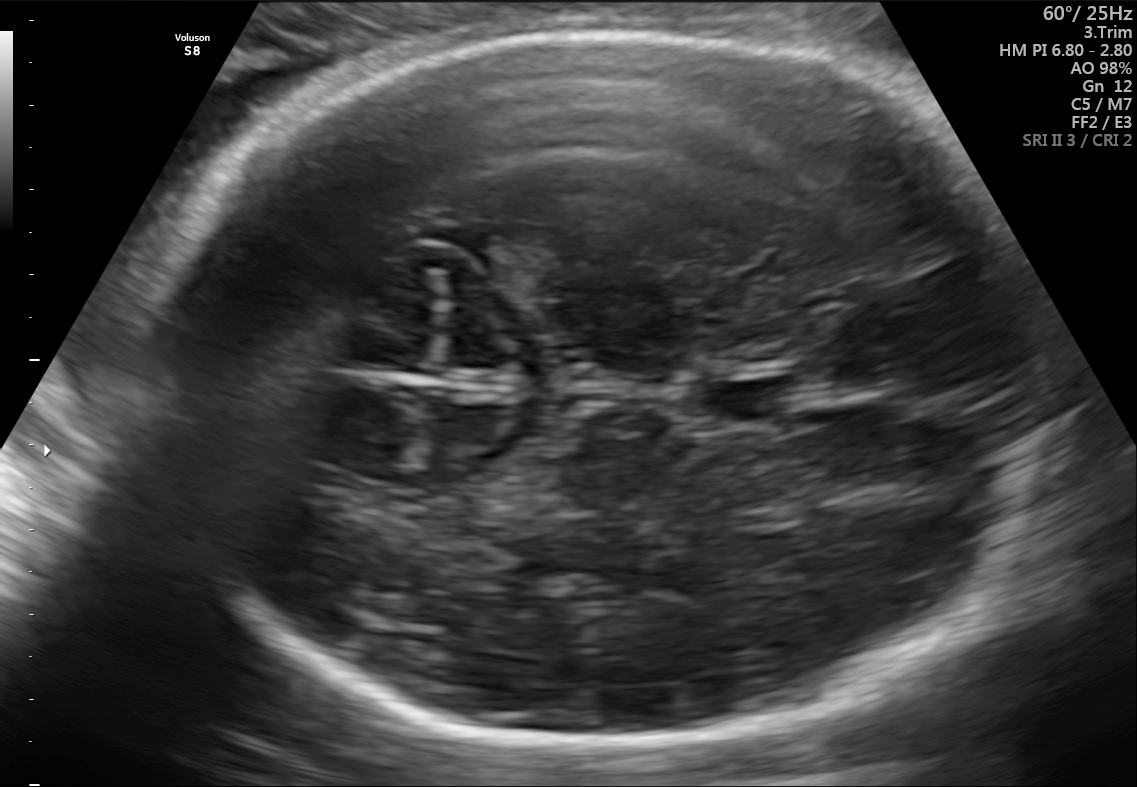
Fetal brain, trans-thalamic plane. Locate the cavum septum pellucidum.

CSP: [703,372,804,426]